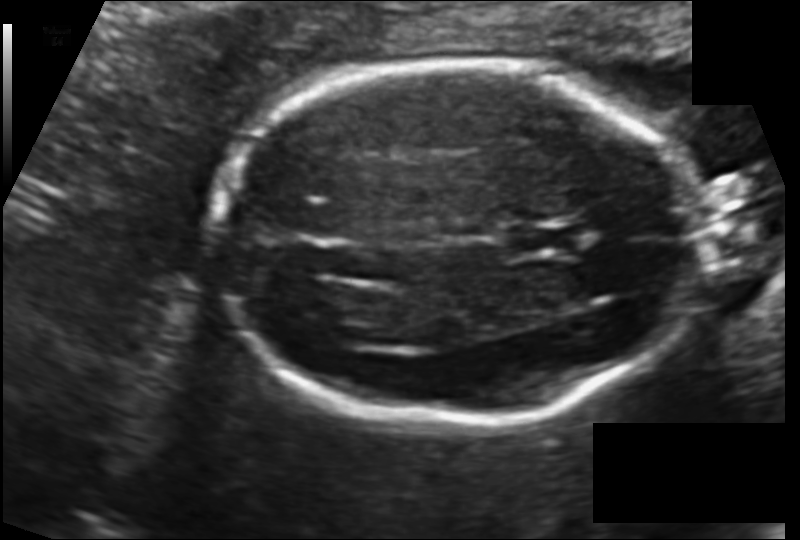
Estimate the fetal head circumference from this 2D ultrasound. Image width: 98.3 mm.

Head circumference: 169.3 mm.